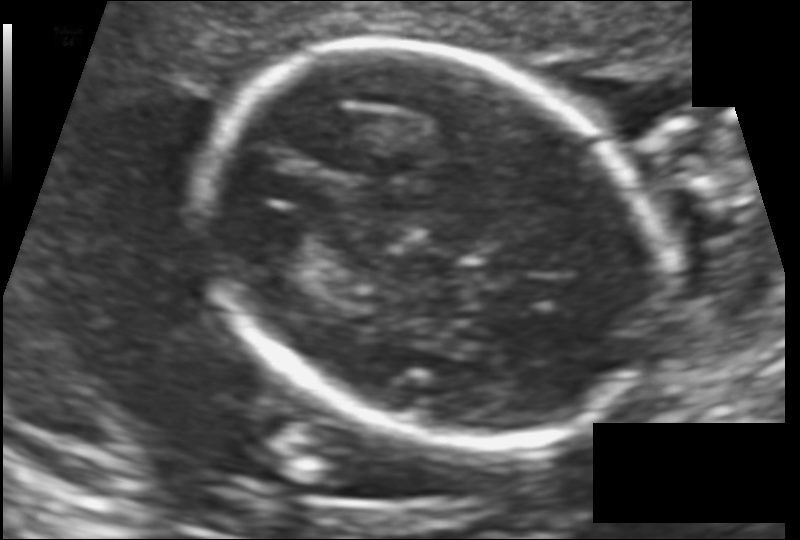
Estimate the fetal head circumference from this 2D ultrasound.

Head circumference: 172.9 mm (image width 101.0 mm).